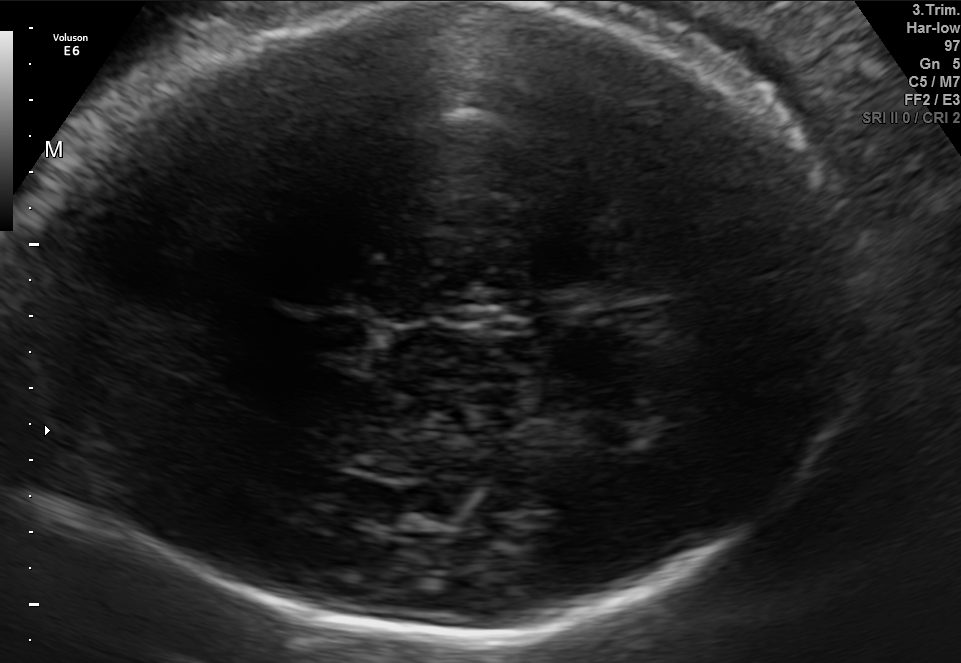
In this fetal brain, trans-thalamic plane, give the bounding box of the fetal head.

[5,3,854,636]